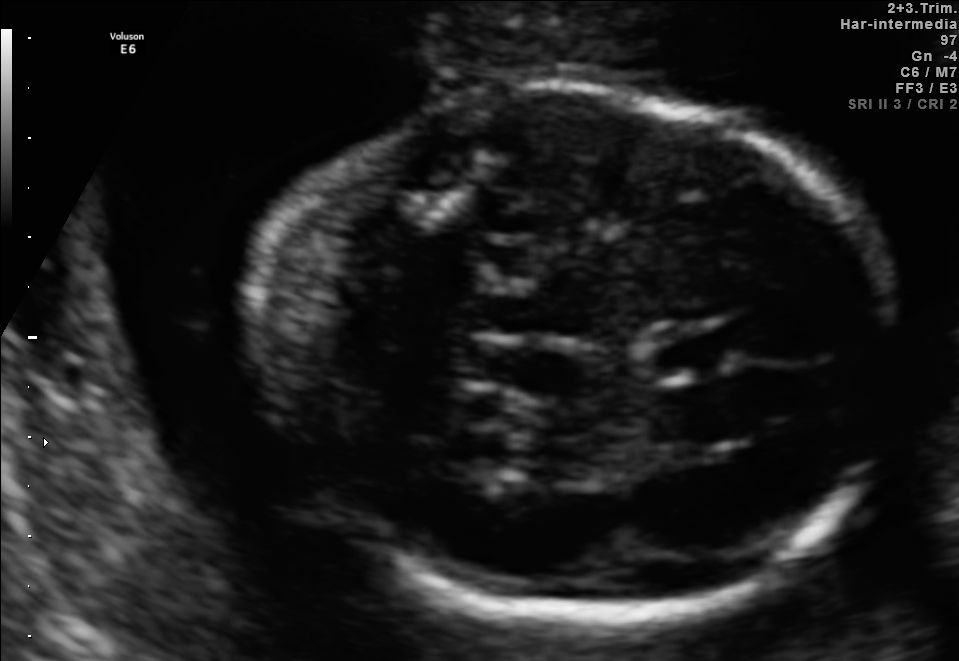
Fetal brain, trans-thalamic plane. Give [x1,y1,x2,y2] bounding boxes for each visible structure among: fetal head, CSP, LV.

Head: [252,86,893,625]
CSP: [642,316,740,385]